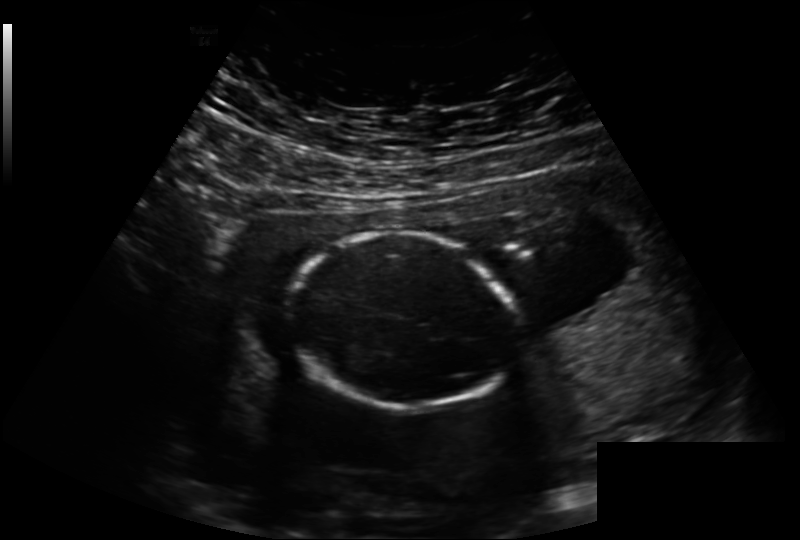
From this fetal ultrasound, estimate the head circumference (image width 177.0 mm).

Head circumference: 146.7 mm.